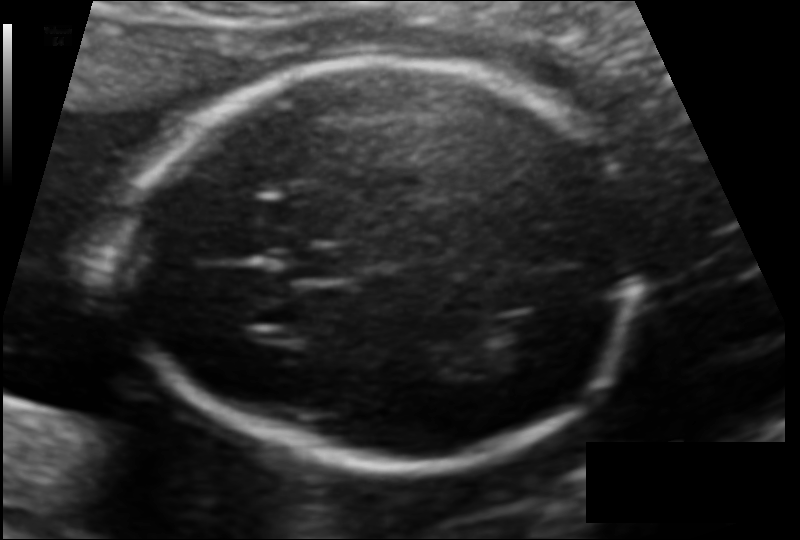
Fetal head ultrasound. Image width: 92.5 mm. Locate the cavum septum pellucidum.

CSP: [279,247,351,282]